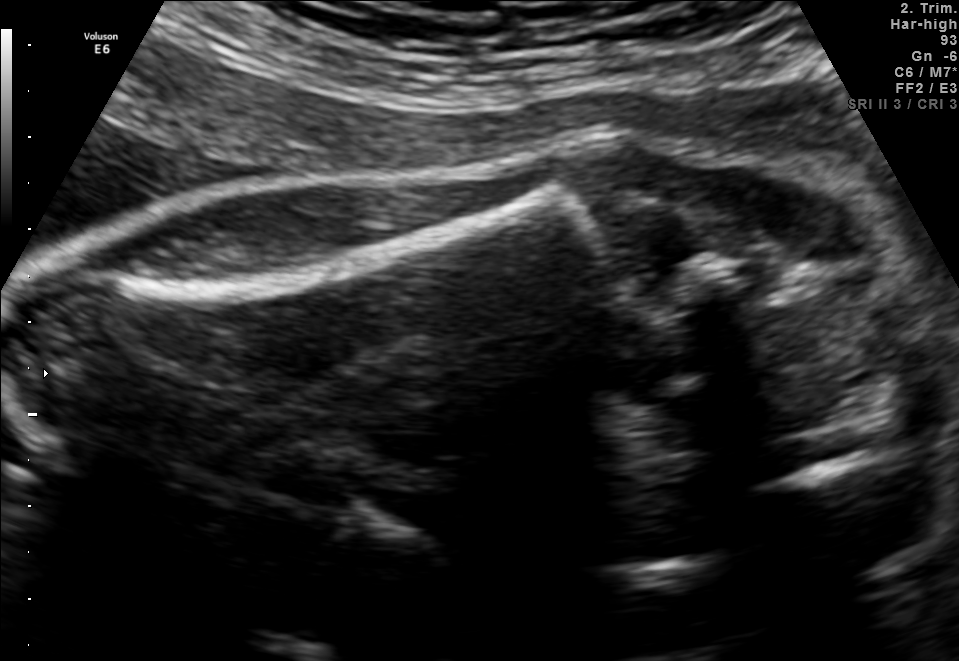
Identify the standard plane in this ultrasound image: fetal abdomen, fetal brain, fetal femur, fetal thorax, maternal cervix, or other. If it's fetal brain and one of the three standard brain planes (trans-thalamic, trans-cerebellum, trans-ventricular), name which.

Fetal femur